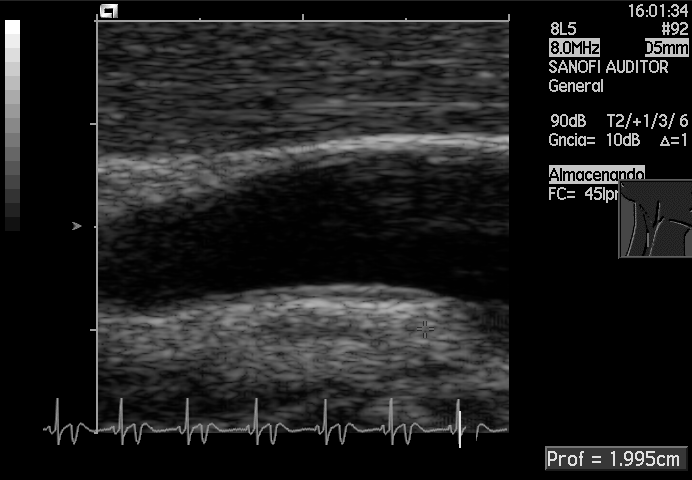
Identify the standard plane in this ultrasound image: fetal abdomen, fetal brain, fetal femur, fetal thorax, maternal cervix, or other. If it's fetal brain and one of the three standard brain planes (trans-thalamic, trans-cerebellum, trans-ventricular), name which.

Other